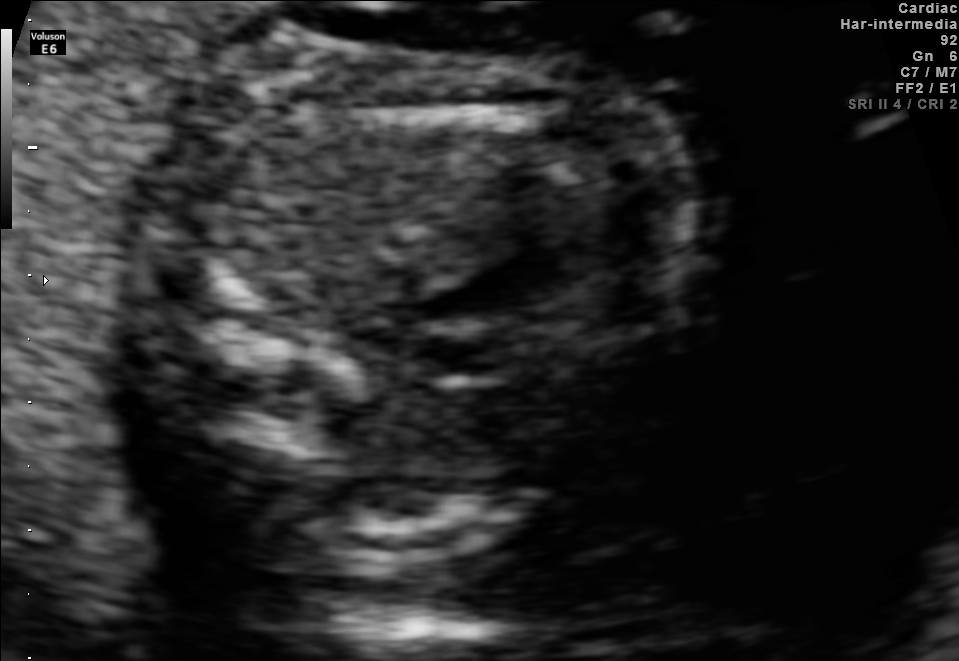
Identify the standard plane in this ultrasound image: fetal abdomen, fetal brain, fetal femur, fetal thorax, maternal cervix, or other. If it's fetal brain and one of the three standard brain planes (trans-thalamic, trans-cerebellum, trans-ventricular), name which.

Other